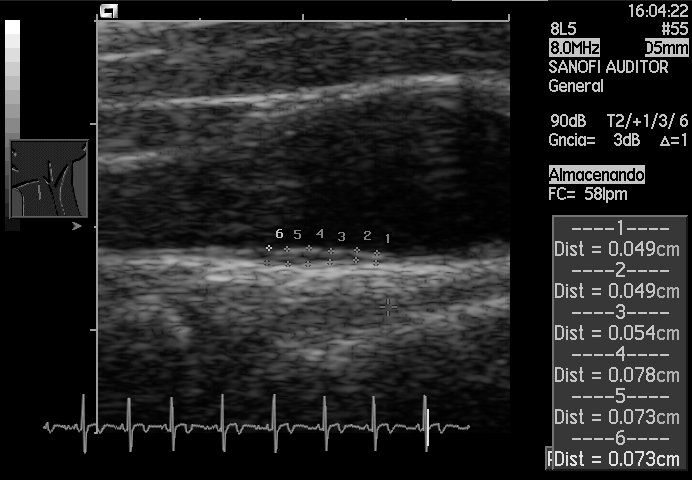
Classify this ultrasound image as one of these — fetal abdomen, fetal brain, fetal femur, fetal thorax, maternal cervix, or other. If it's fetal brain and one of the three standard brain planes (trans-thalamic, trans-cerebellum, trans-ventricular), name which.

Other